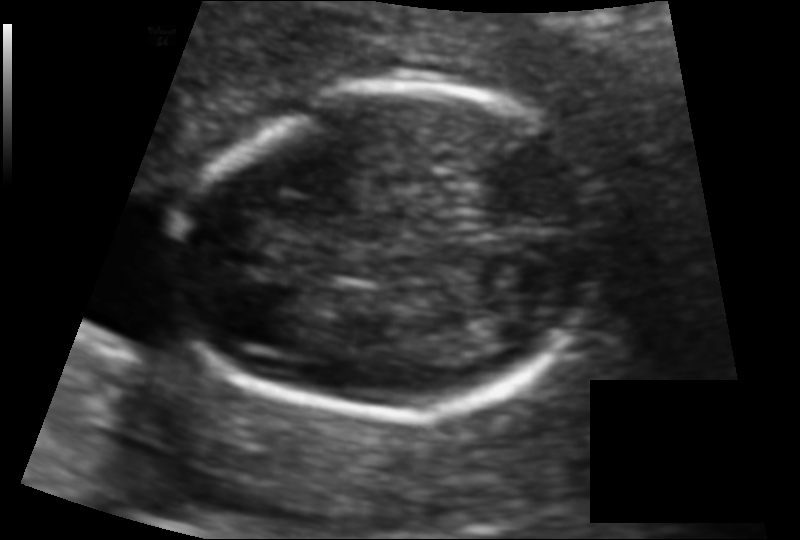
What is the fetal head circumference? Image width is 76.2 mm.

119.8 mm